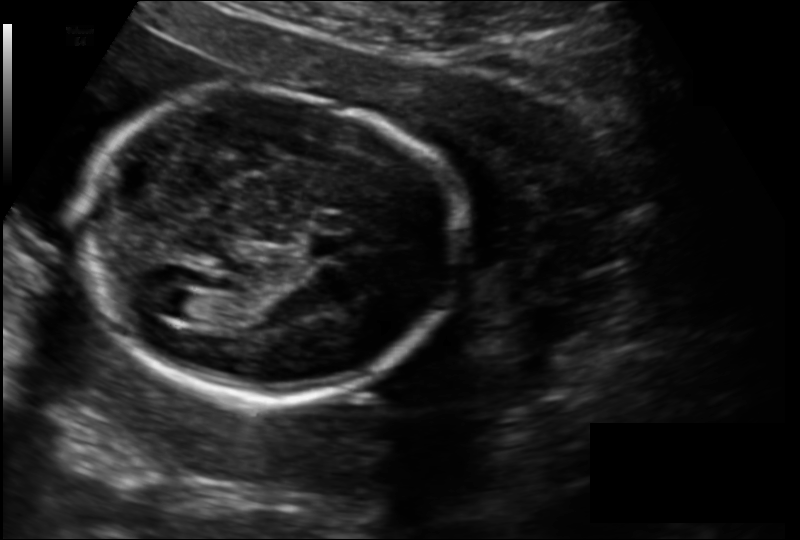
In this fetal head ultrasound, give the bounding box of the lateral ventricle. Image width: 119.1 mm.

[158,287,202,322]